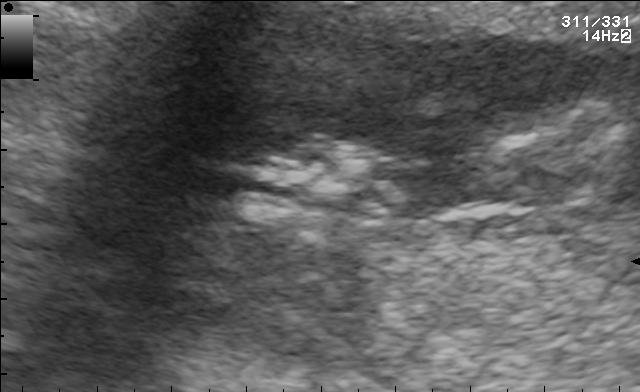
Identify the standard plane in this ultrasound image: fetal abdomen, fetal brain, fetal femur, fetal thorax, maternal cervix, or other. If it's fetal brain and one of the three standard brain planes (trans-thalamic, trans-cerebellum, trans-ventricular), name which.

Other